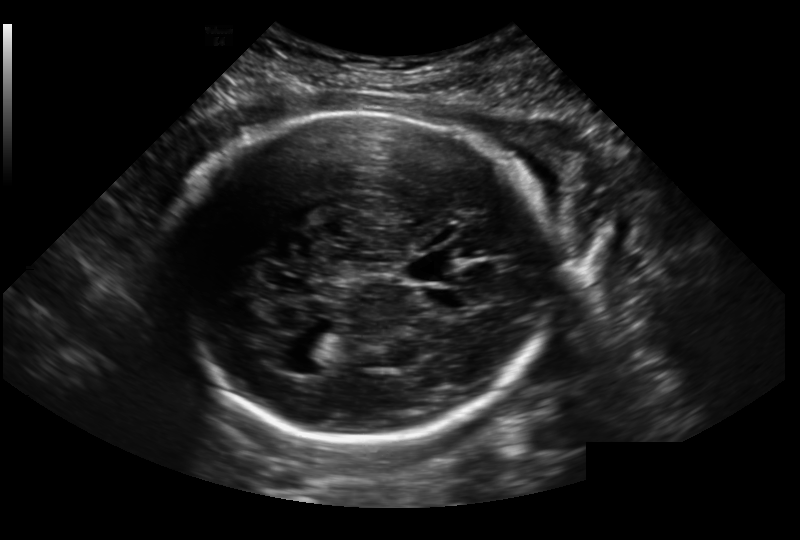
From this fetal ultrasound, estimate the head circumference (image width 188.7 mm).

Head circumference: 274.9 mm.